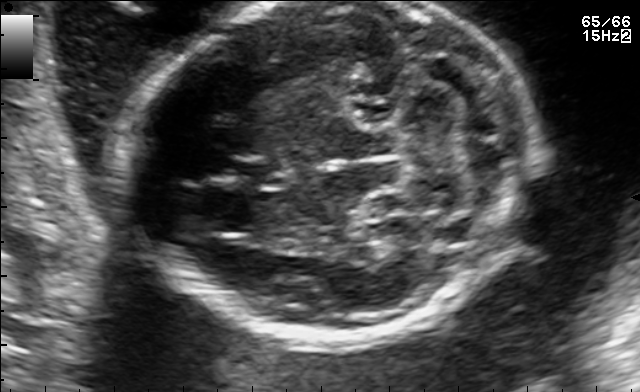
Fetal brain, trans-cerebellum plane. Give [x1,y1,x2,y2] bounding boxes for each visible structure among: fetal head, CSP, LV.

Head: [129,2,542,343]